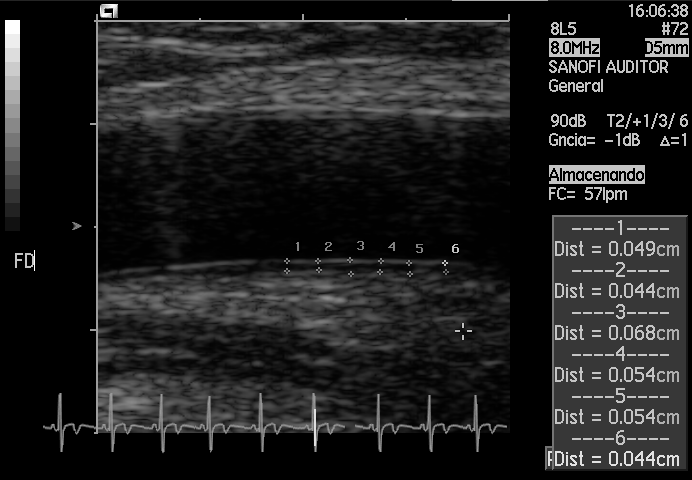
Which standard ultrasound plane is shown: fetal abdomen, fetal brain, fetal femur, fetal thorax, maternal cervix, or other? If it's fetal brain and one of the three standard brain planes (trans-thalamic, trans-cerebellum, trans-ventricular), name which.

Other